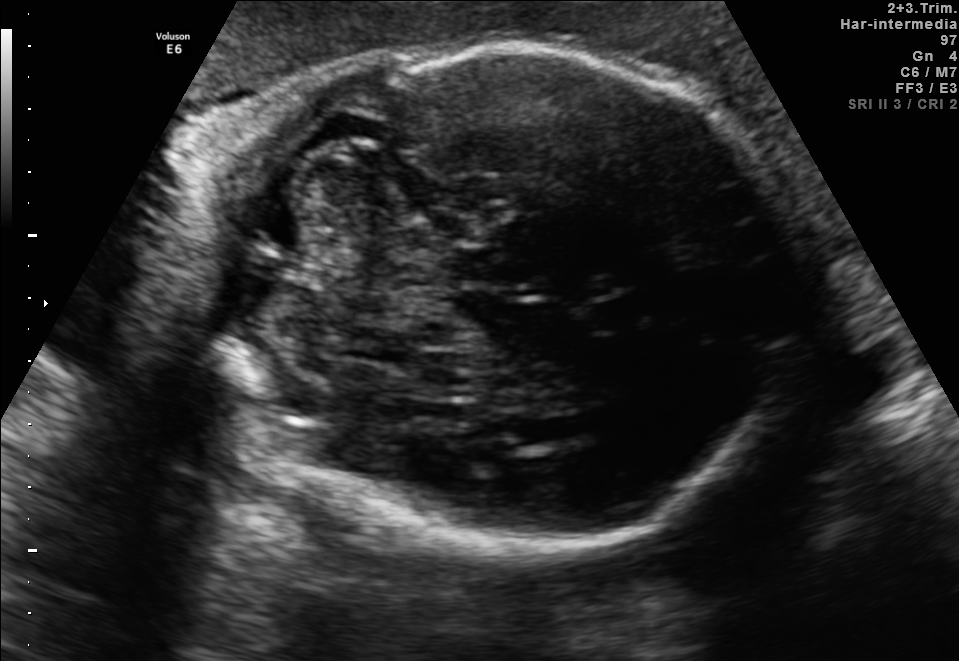
Fetal brain, trans-cerebellum plane. Where is the fetal head?

Head bounding box: [200,48,797,551]